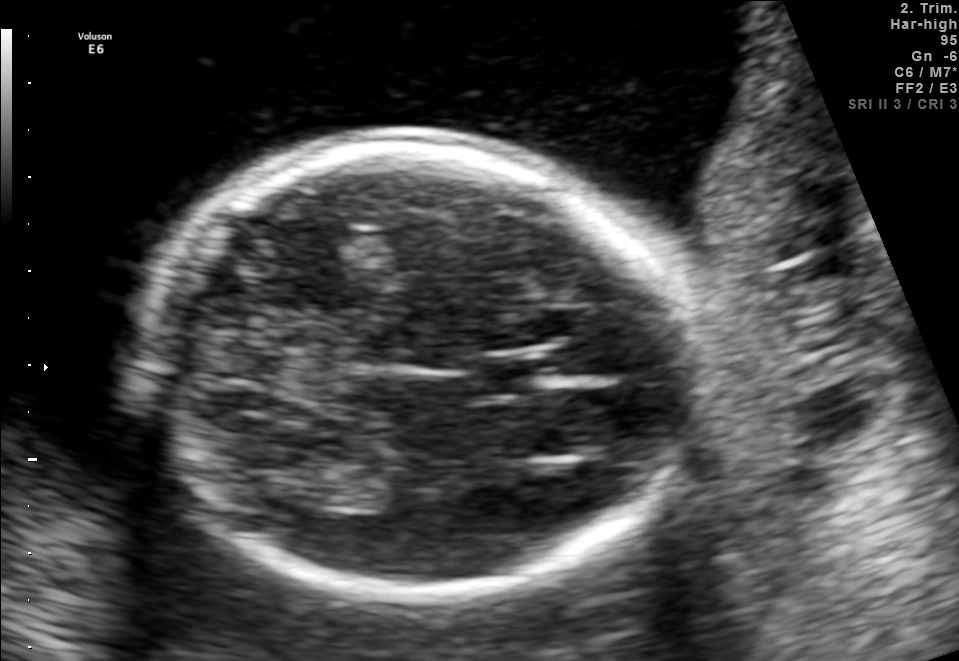
Fetal brain, trans-thalamic plane. Where is the fetal head?

Head bounding box: [136,137,699,596]